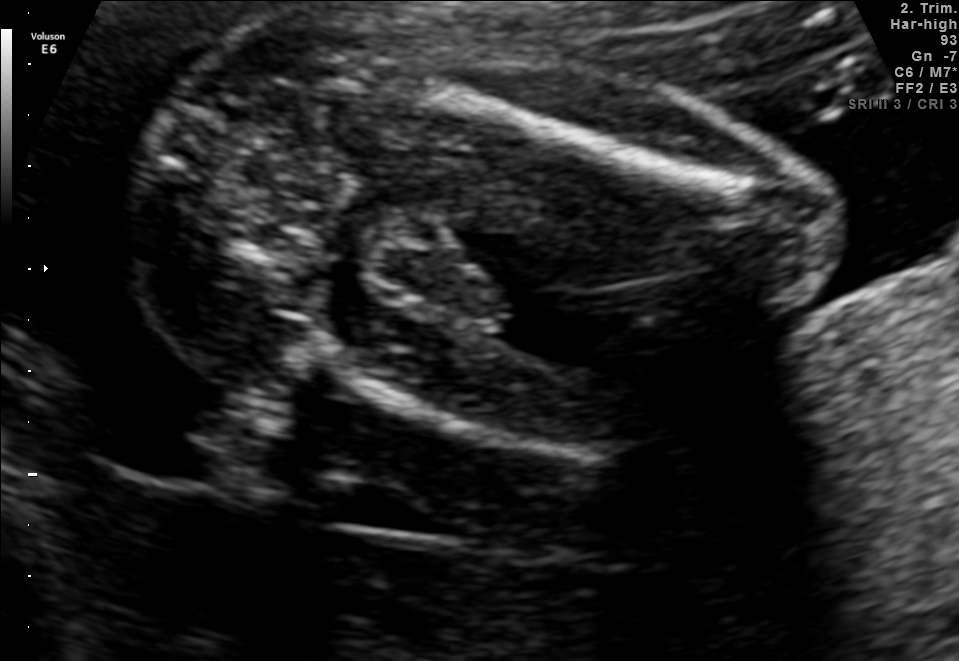
Identify the standard plane in this ultrasound image: fetal abdomen, fetal brain, fetal femur, fetal thorax, maternal cervix, or other. If it's fetal brain and one of the three standard brain planes (trans-thalamic, trans-cerebellum, trans-ventricular), name which.

Fetal femur